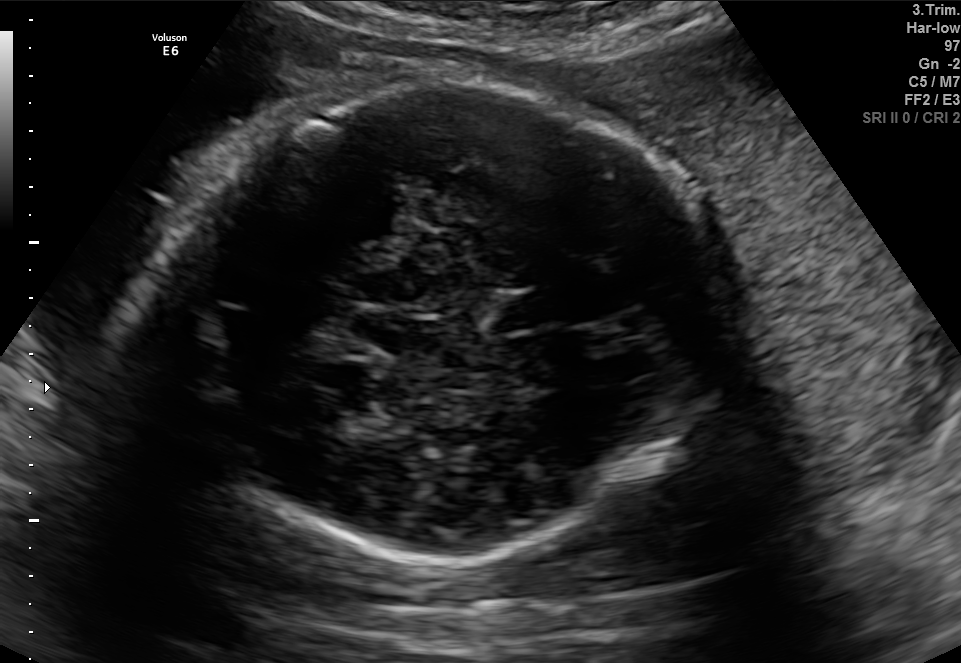
In this fetal brain, trans-thalamic plane, give bounding boxes for the head outline, cavum septum pellucidum (CSP), and lateral ventricle (LV), where visible.

Head: [168,79,714,560]